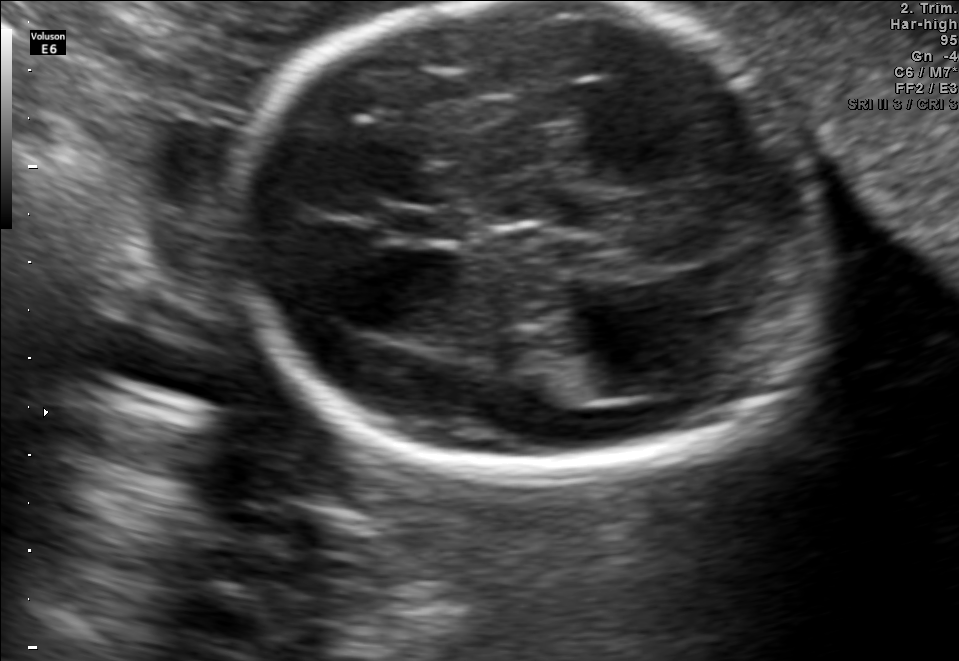
Fetal brain, trans-thalamic plane. Locate the lateral ventricle.

Lateral ventricle: [551,342,677,404]